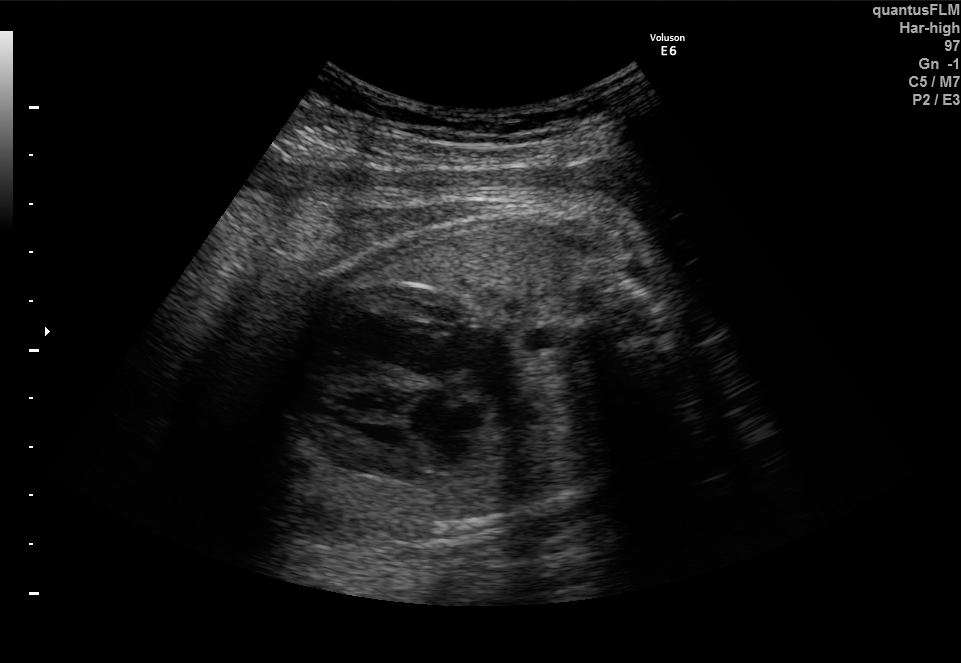
This is a 2D ultrasound frame. Does it show fetal abdomen, fetal brain, fetal femur, fetal thorax, maternal cervix, or other? If it's fetal brain and one of the three standard brain planes (trans-thalamic, trans-cerebellum, trans-ventricular), name which.

Fetal thorax